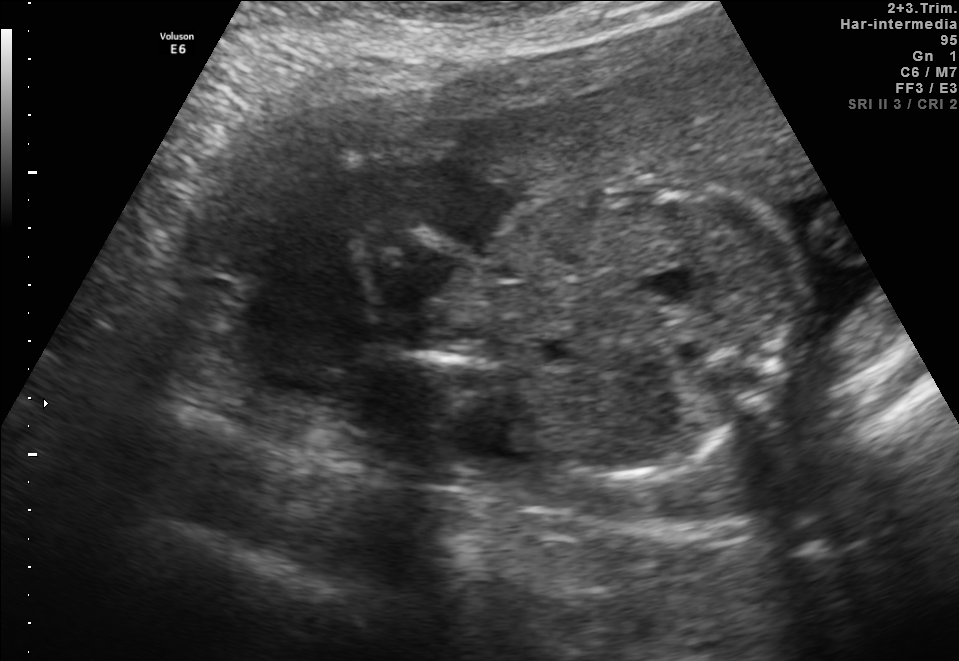
Which standard ultrasound plane is shown: fetal abdomen, fetal brain, fetal femur, fetal thorax, maternal cervix, or other? If it's fetal brain and one of the three standard brain planes (trans-thalamic, trans-cerebellum, trans-ventricular), name which.

Fetal abdomen